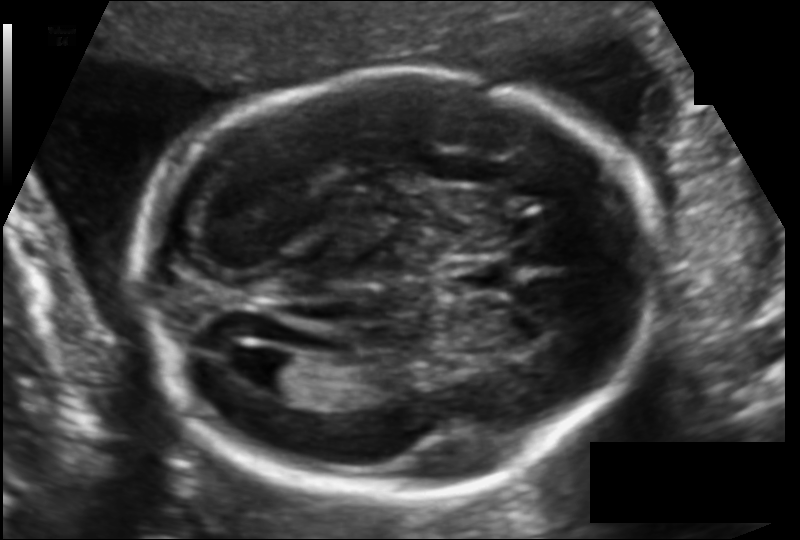
Fetal head ultrasound. Image width: 97.1 mm. Locate the fetal head and, if visible, the cavum septum pellucidum (CSP) and lateral ventricle (LV). Give bounding boxes as [x1,y1,x2,y2].

Head: [138,70,659,491]
CSP: [450,258,508,292]
Lateral ventricle: [246,345,309,394]